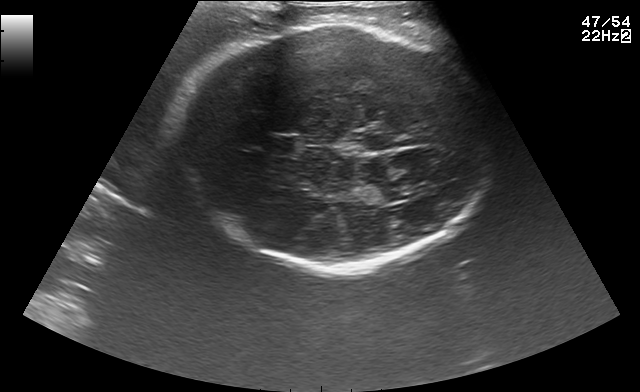
In this fetal brain, trans-thalamic plane, give the bounding box of the fetal head.

[177,23,487,267]